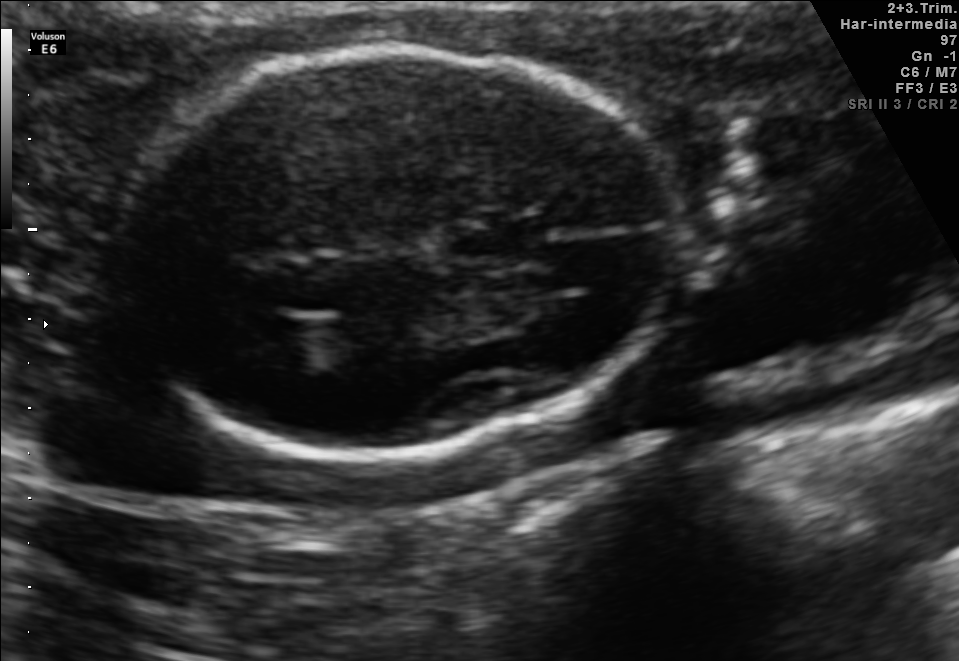
Fetal brain, trans-thalamic plane. Locate the cavum septum pellucidum.

CSP: [448,217,544,267]